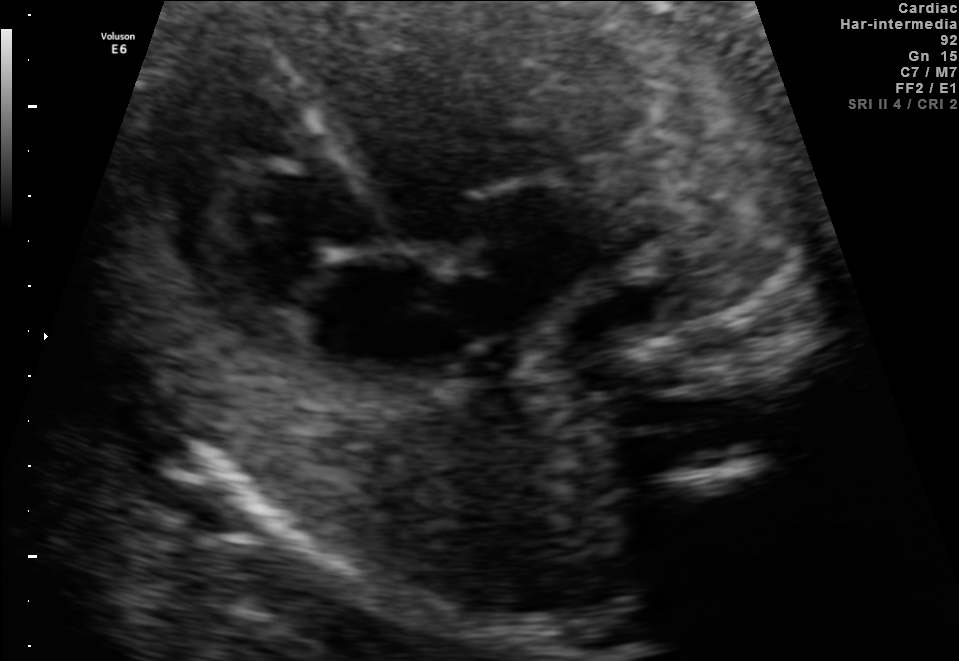
Classify this ultrasound image as one of these — fetal abdomen, fetal brain, fetal femur, fetal thorax, maternal cervix, or other. If it's fetal brain and one of the three standard brain planes (trans-thalamic, trans-cerebellum, trans-ventricular), name which.

Fetal thorax